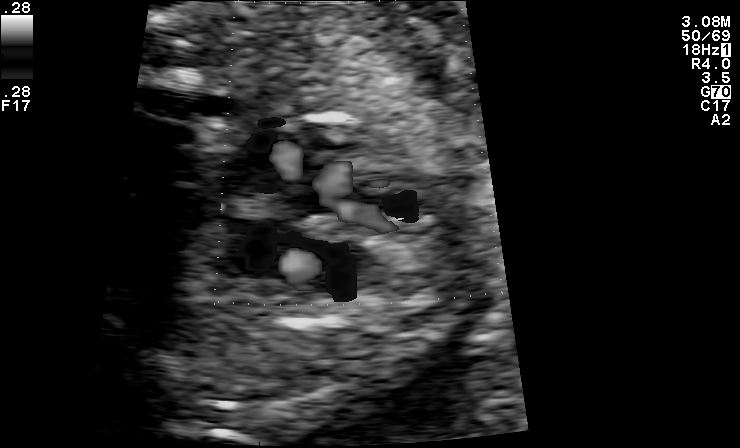
Identify the standard plane in this ultrasound image: fetal abdomen, fetal brain, fetal femur, fetal thorax, maternal cervix, or other. If it's fetal brain and one of the three standard brain planes (trans-thalamic, trans-cerebellum, trans-ventricular), name which.

Other